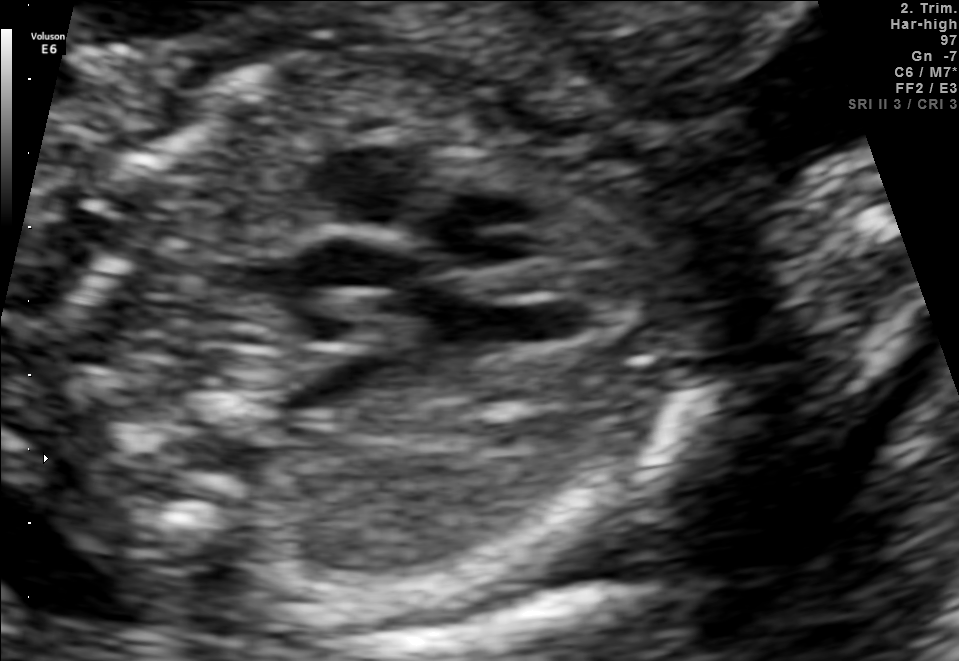
This is a 2D ultrasound frame. Does it show fetal abdomen, fetal brain, fetal femur, fetal thorax, maternal cervix, or other? If it's fetal brain and one of the three standard brain planes (trans-thalamic, trans-cerebellum, trans-ventricular), name which.

Other